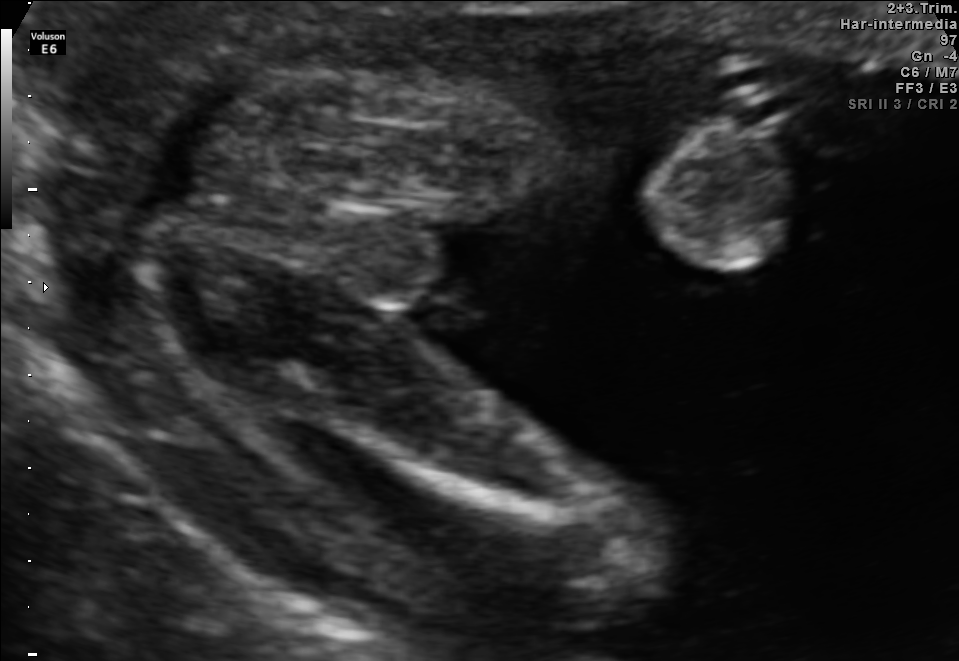
Classify this ultrasound image as one of these — fetal abdomen, fetal brain, fetal femur, fetal thorax, maternal cervix, or other. If it's fetal brain and one of the three standard brain planes (trans-thalamic, trans-cerebellum, trans-ventricular), name which.

Fetal femur